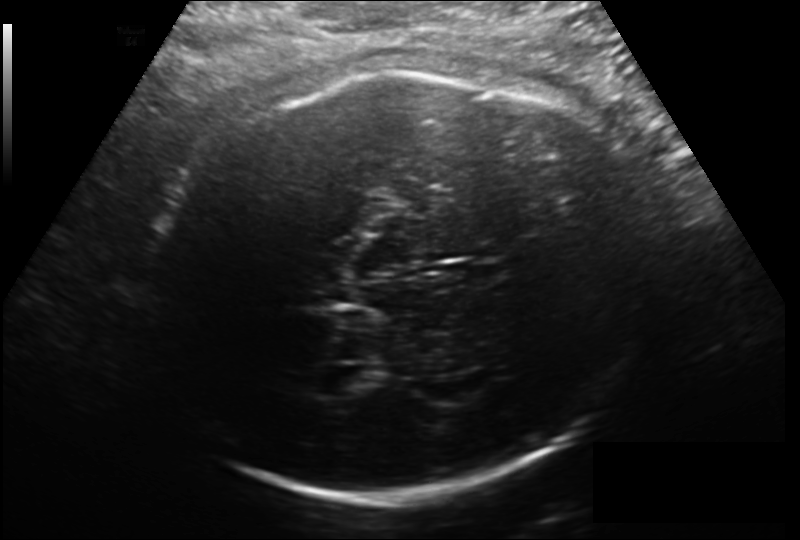
In this fetal head ultrasound, give bounding boxes for the head outline, cavum septum pellucidum (CSP), and lateral ventricle (LV), where visible. Image width: 164.8 mm.

Head: [140,73,642,505]
Lateral ventricle: [320,366,373,395]